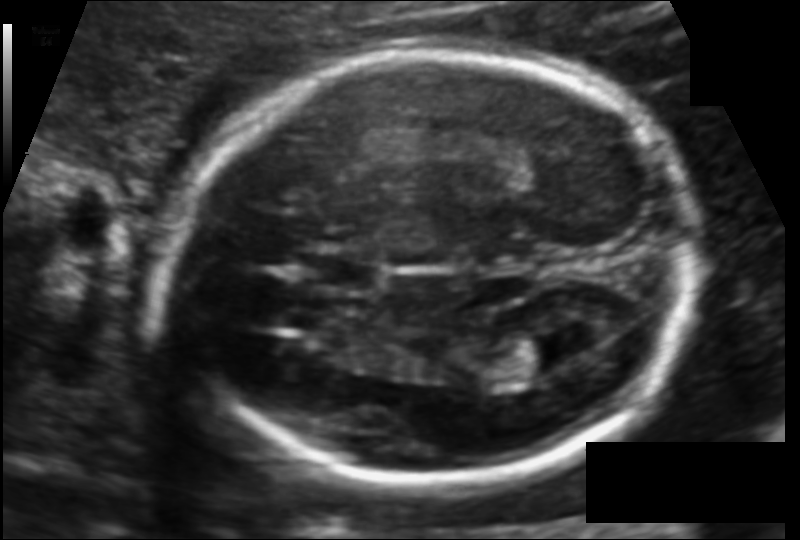
Measure the fetal head circumference shown in this ultrasound image. Image width: 90.0 mm.

Head circumference: 172.8 mm.